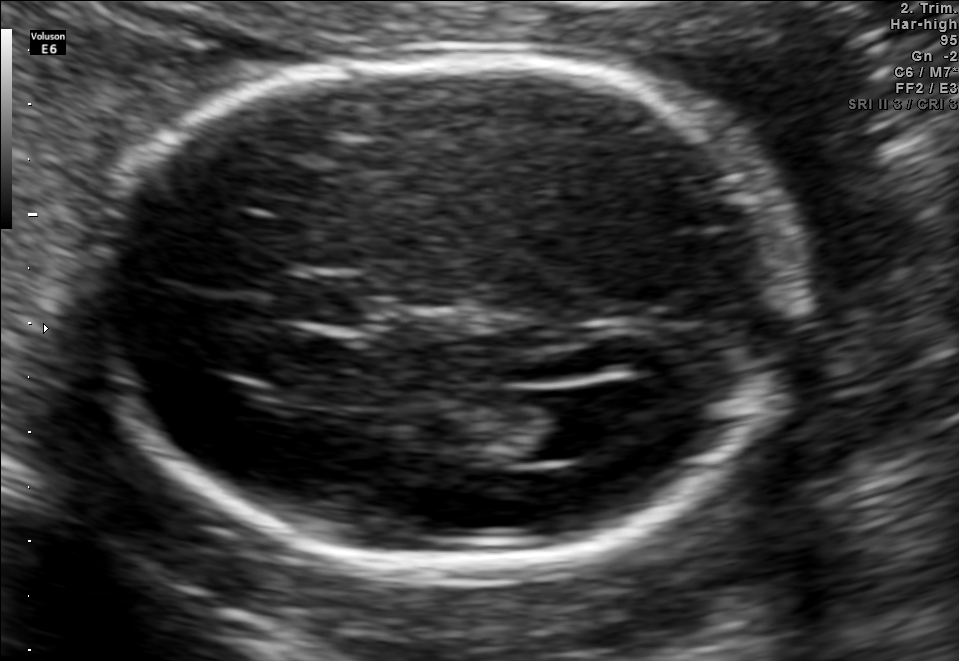
In this fetal brain, trans-ventricular plane, give the bounding box of the cavum septum pellucidum.

[288,275,364,325]